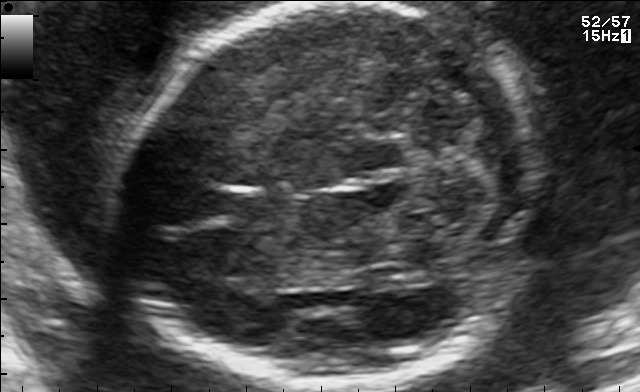
In this fetal brain, trans-cerebellum plane, give the bounding box of the fetal head.

[126,2,545,391]